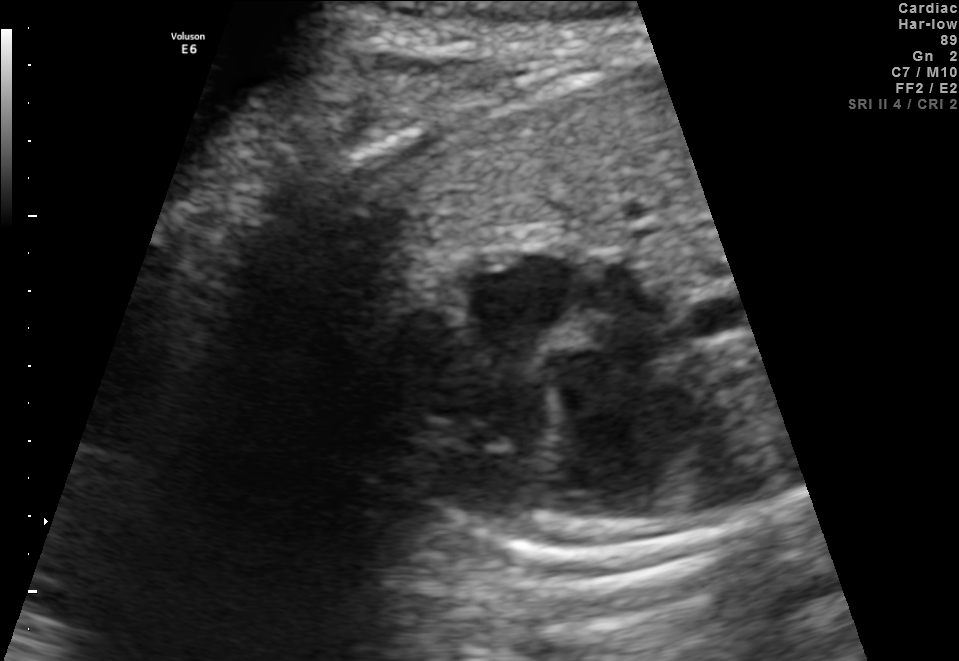
Classify this ultrasound image as one of these — fetal abdomen, fetal brain, fetal femur, fetal thorax, maternal cervix, or other. If it's fetal brain and one of the three standard brain planes (trans-thalamic, trans-cerebellum, trans-ventricular), name which.

Fetal thorax